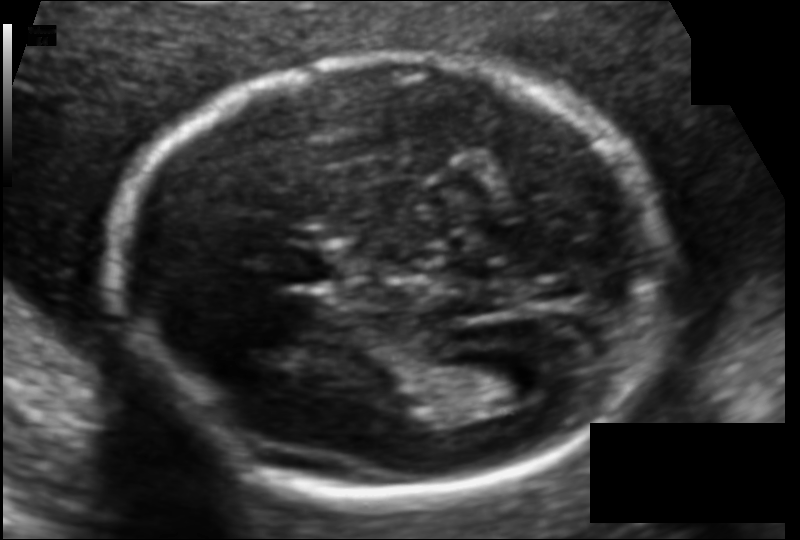
Fetal head ultrasound. Image width: 83.5 mm. Locate the fetal head.

Head: [113,56,668,498]